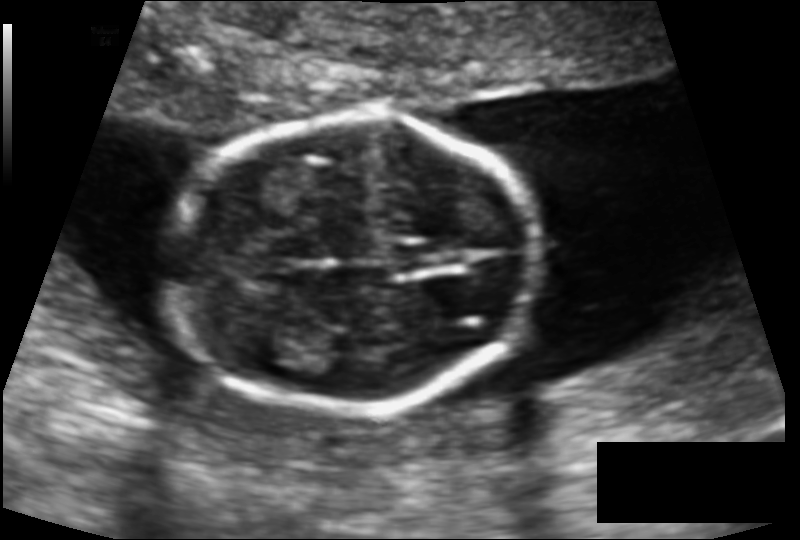
From this fetal ultrasound, estimate the head circumference (image width 89.5 mm).

Head circumference: 122.0 mm.